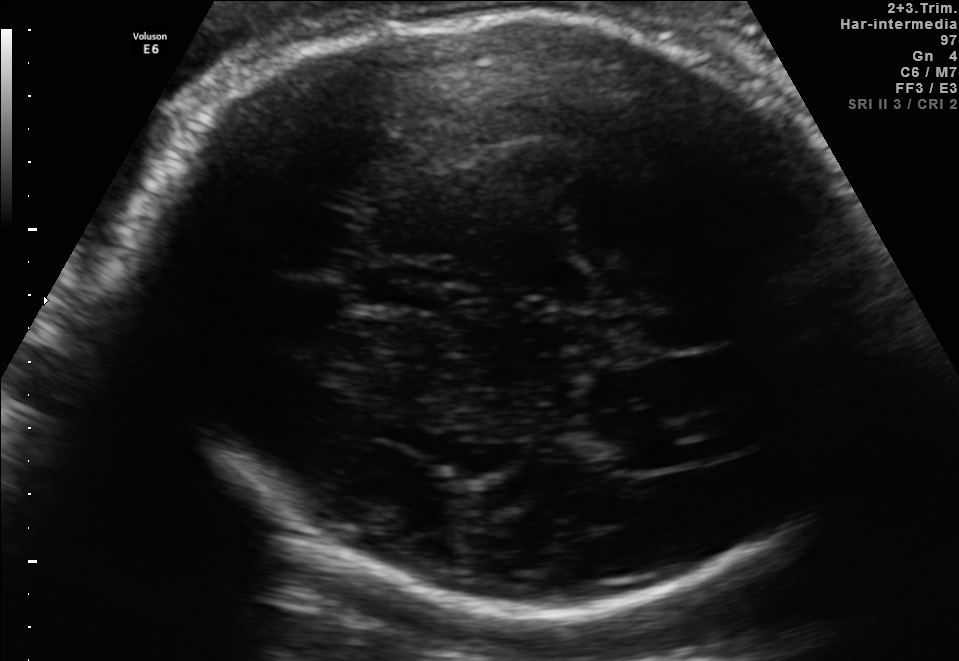
In this fetal brain, trans-thalamic plane, give the bounding box of the cavum septum pellucidum.

[352,264,443,308]